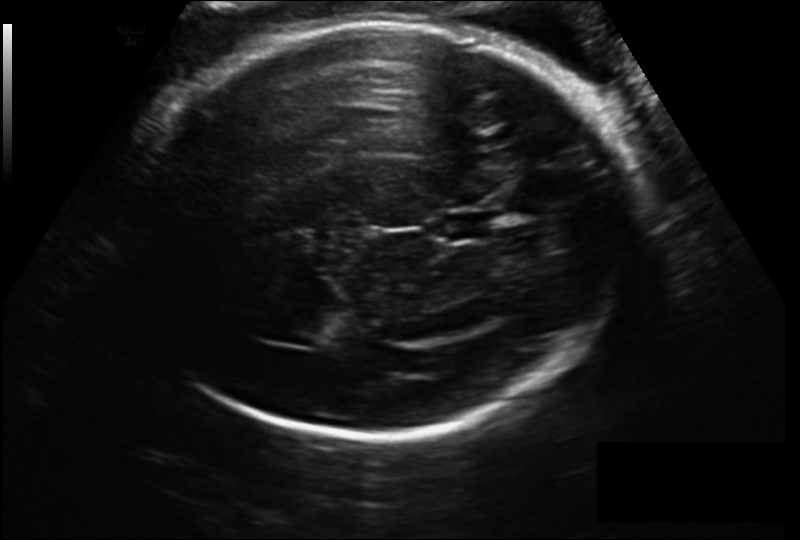
From this fetal ultrasound, estimate the head circumference (image width 164.9 mm).

Head circumference: 306.1 mm.